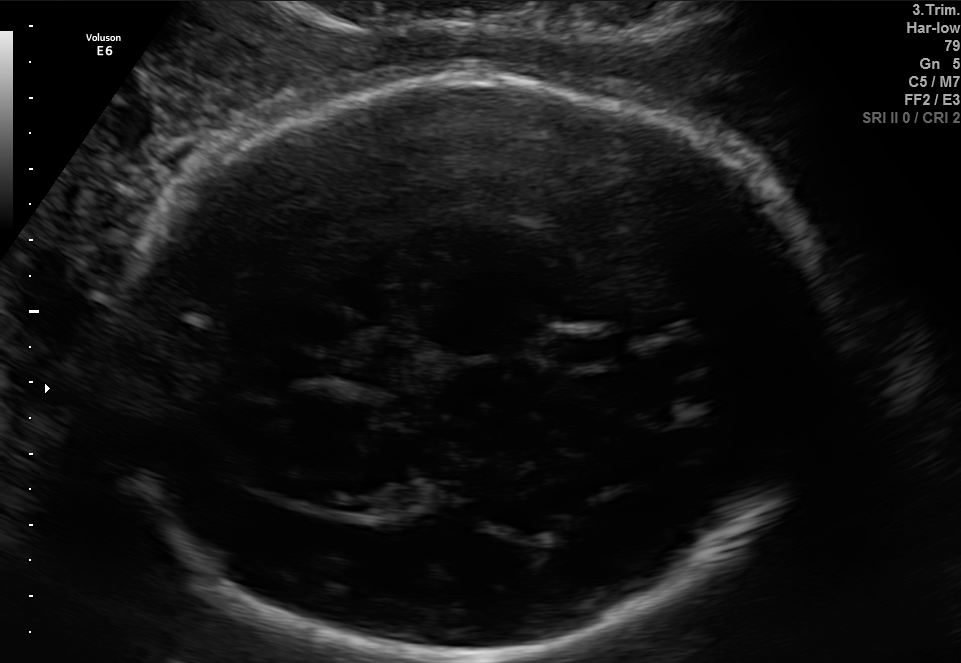
In this fetal brain, trans-thalamic plane, give bounding boxes for the head outline, cavum septum pellucidum (CSP), and lateral ventricle (LV), where visible.

Head: [99,69,838,660]
CSP: [552,336,615,360]